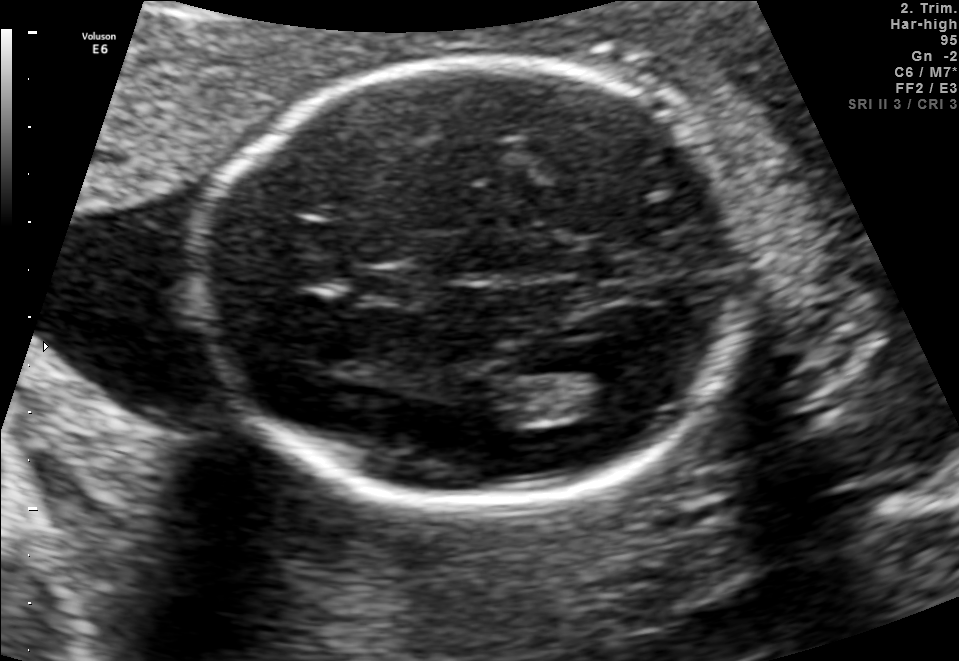
Fetal brain, trans-thalamic plane. Locate the cavum septum pellucidum.

CSP: [351,268,420,303]